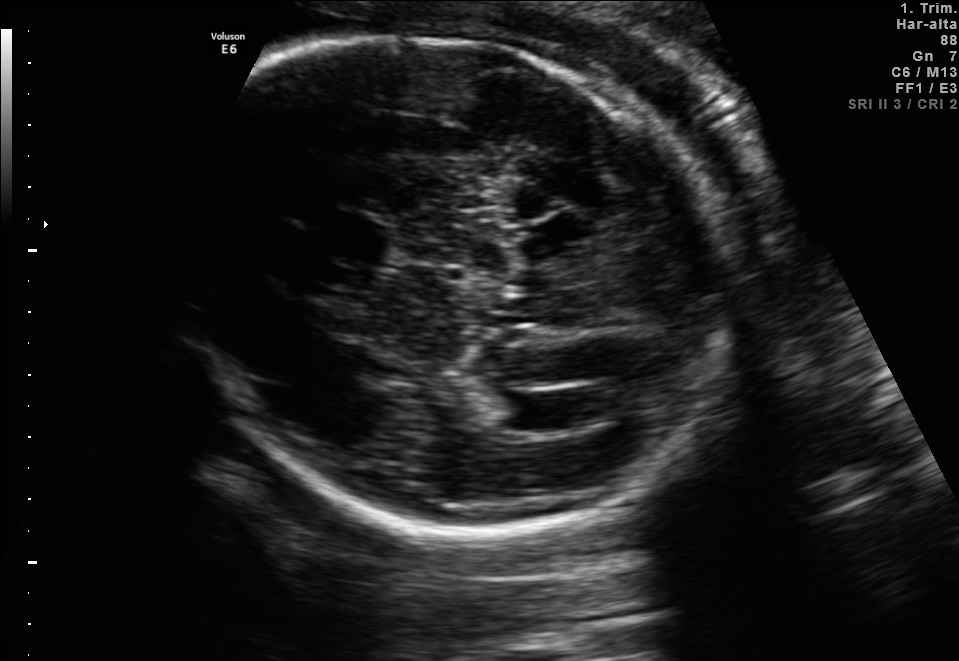
Fetal brain, trans-ventricular plane. Where is the cavum septum pellucidum?

CSP bounding box: [336,213,398,267]